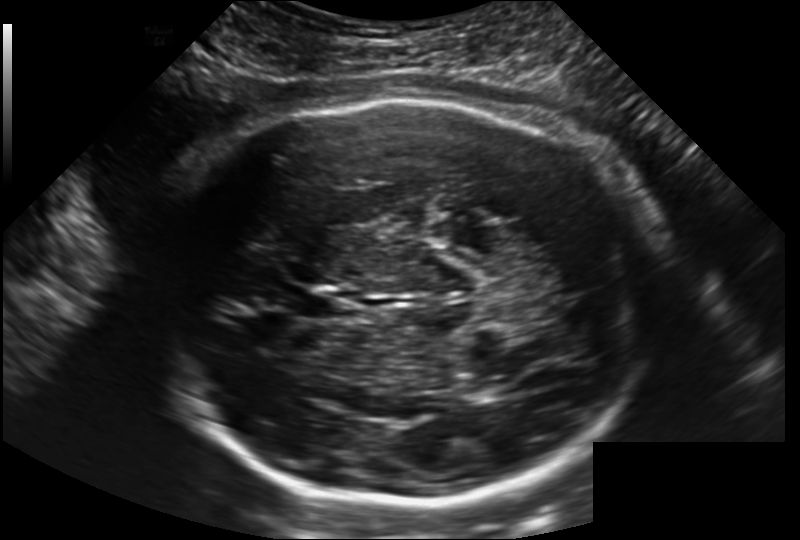
In this fetal head ultrasound, give bounding boxes for the head outline, cavum septum pellucidum (CSP), and lateral ventricle (LV), where visible. Image width: 161.6 mm.

Head: [160,97,655,507]
CSP: [286,287,343,321]